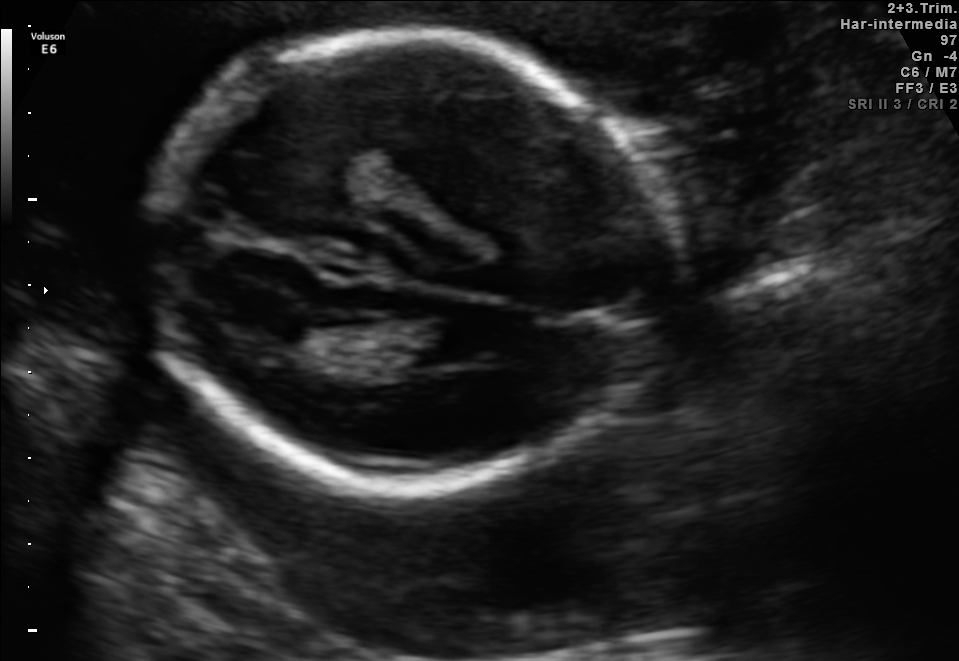
Fetal brain, trans-ventricular plane. Where is the fetal head?

Head bounding box: [134,24,679,501]